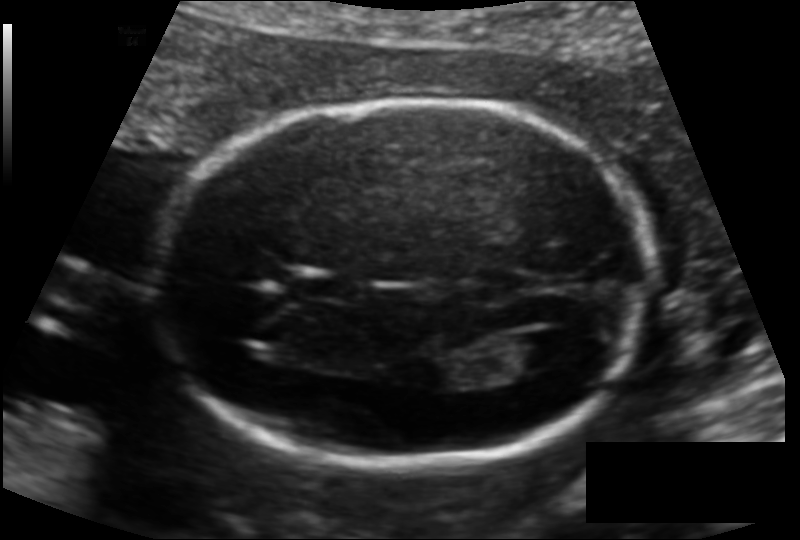
From this fetal ultrasound, estimate the head circumference (image width 102.6 mm).

Head circumference: 178.0 mm.